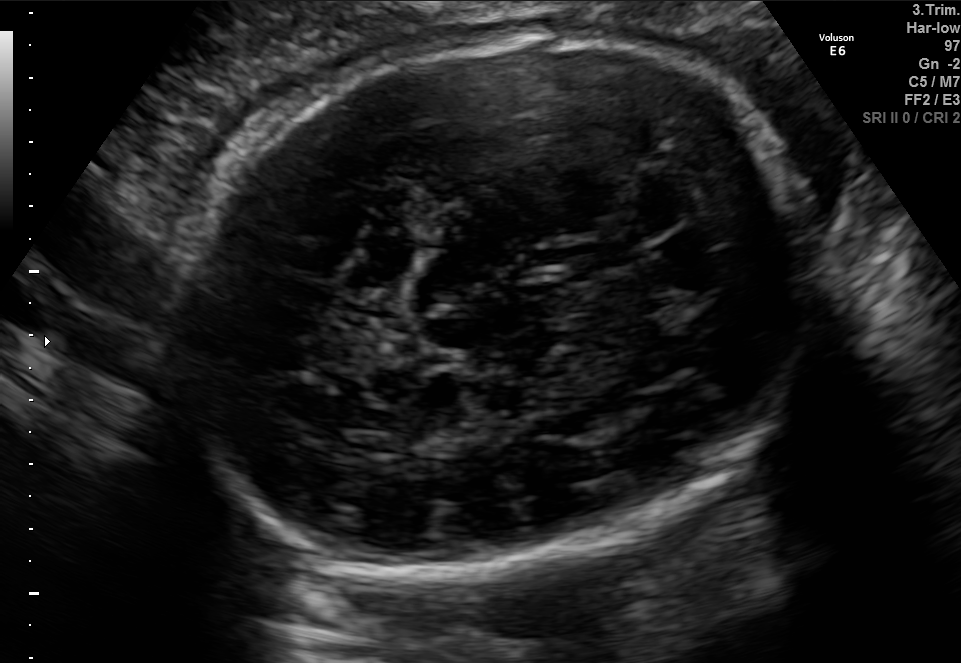
Classify this ultrasound image as one of these — fetal abdomen, fetal brain, fetal femur, fetal thorax, maternal cervix, or other. If it's fetal brain and one of the three standard brain planes (trans-thalamic, trans-cerebellum, trans-ventricular), name which.

Fetal brain (trans-thalamic plane)